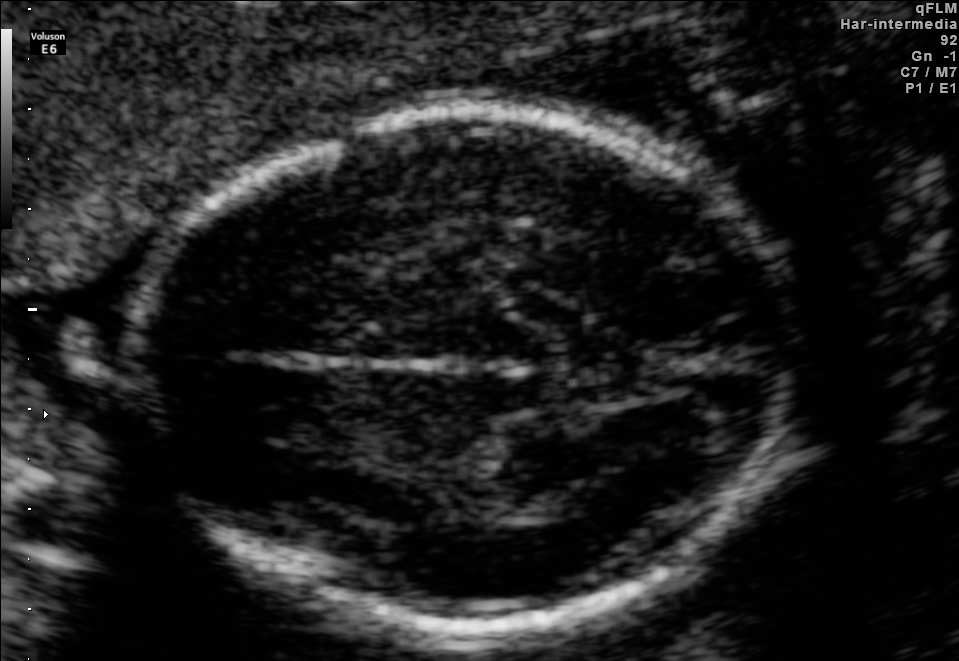
In this fetal brain, trans-thalamic plane, give bounding boxes for the head outline, cavum septum pellucidum (CSP), and lateral ventricle (LV), where visible.

Head: [133,113,792,636]